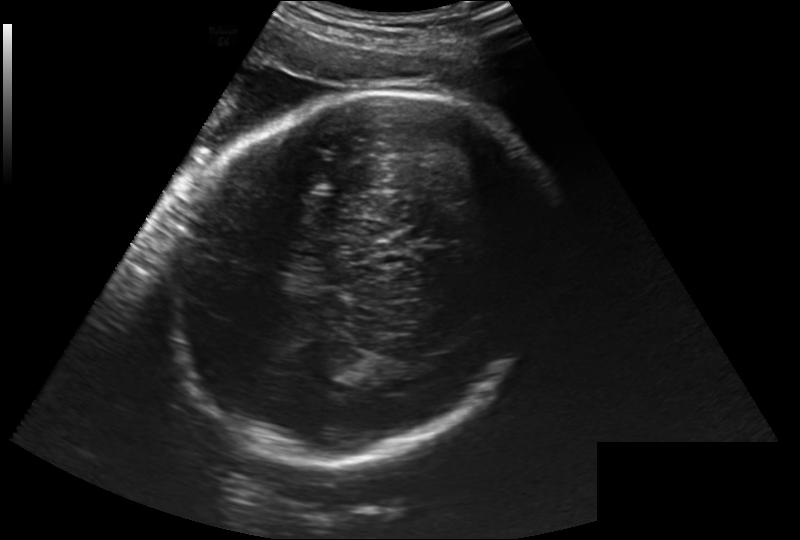
Fetal head ultrasound. Image width: 208.2 mm. Give [x1,y1,x2,y2] bounding boxes for each visible structure among: fetal head, CSP, LV.

Head: [174,88,541,463]